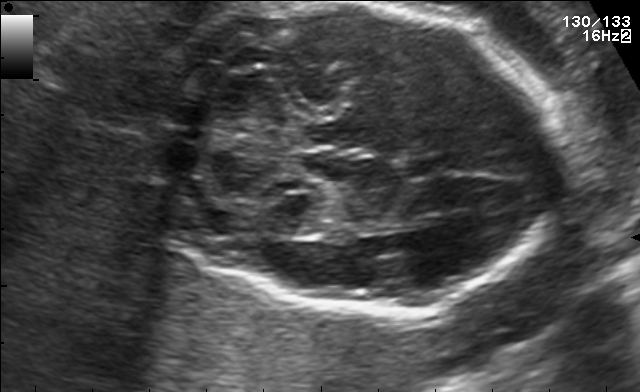
In this fetal brain, trans-cerebellum plane, give bounding boxes for the head outline, cavum septum pellucidum (CSP), and lateral ventricle (LV), where visible.

Head: [150,4,561,315]
CSP: [399,151,455,182]